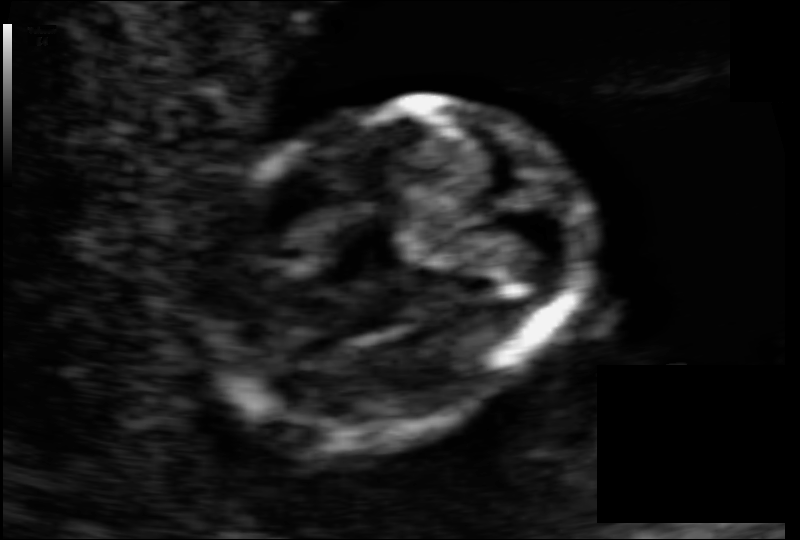
In this fetal head ultrasound, give the bounding box of the fetal head. Image width: 55.0 mm.

[206,101,582,444]